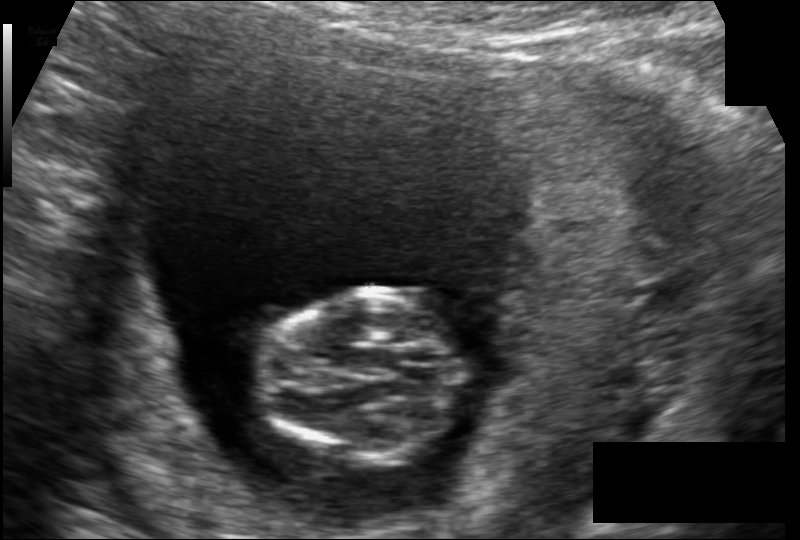
What is the fetal head circumference? Image width is 93.8 mm.

74.0 mm